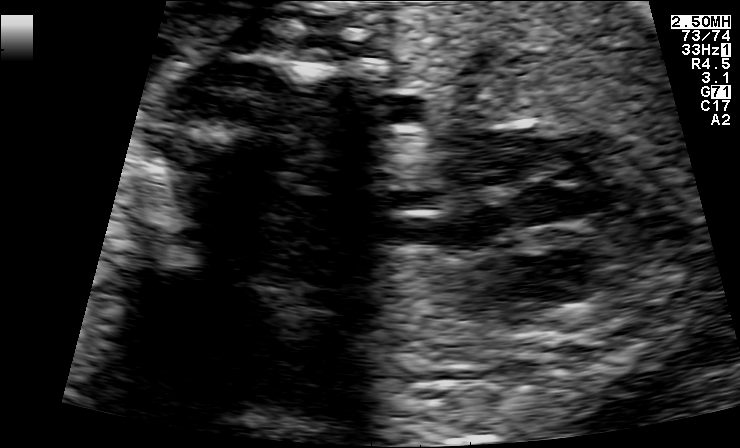
Which standard ultrasound plane is shown: fetal abdomen, fetal brain, fetal femur, fetal thorax, maternal cervix, or other? If it's fetal brain and one of the three standard brain planes (trans-thalamic, trans-cerebellum, trans-ventricular), name which.

Other